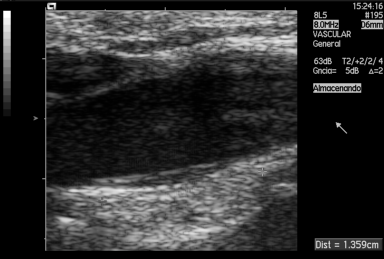
Identify the standard plane in this ultrasound image: fetal abdomen, fetal brain, fetal femur, fetal thorax, maternal cervix, or other. If it's fetal brain and one of the three standard brain planes (trans-thalamic, trans-cerebellum, trans-ventricular), name which.

Other